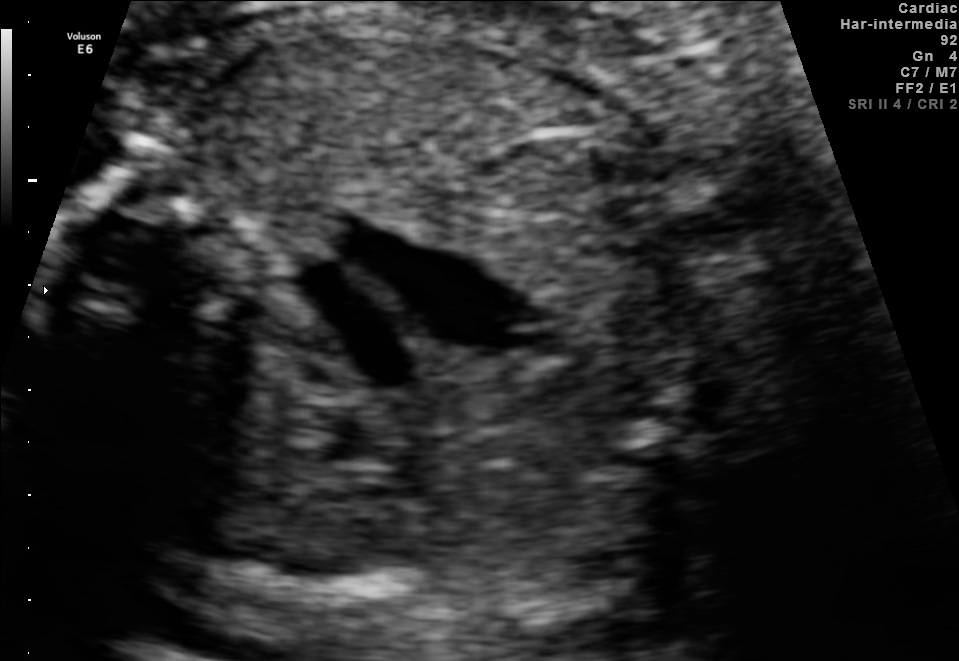
Classify this ultrasound image as one of these — fetal abdomen, fetal brain, fetal femur, fetal thorax, maternal cervix, or other. If it's fetal brain and one of the three standard brain planes (trans-thalamic, trans-cerebellum, trans-ventricular), name which.

Other